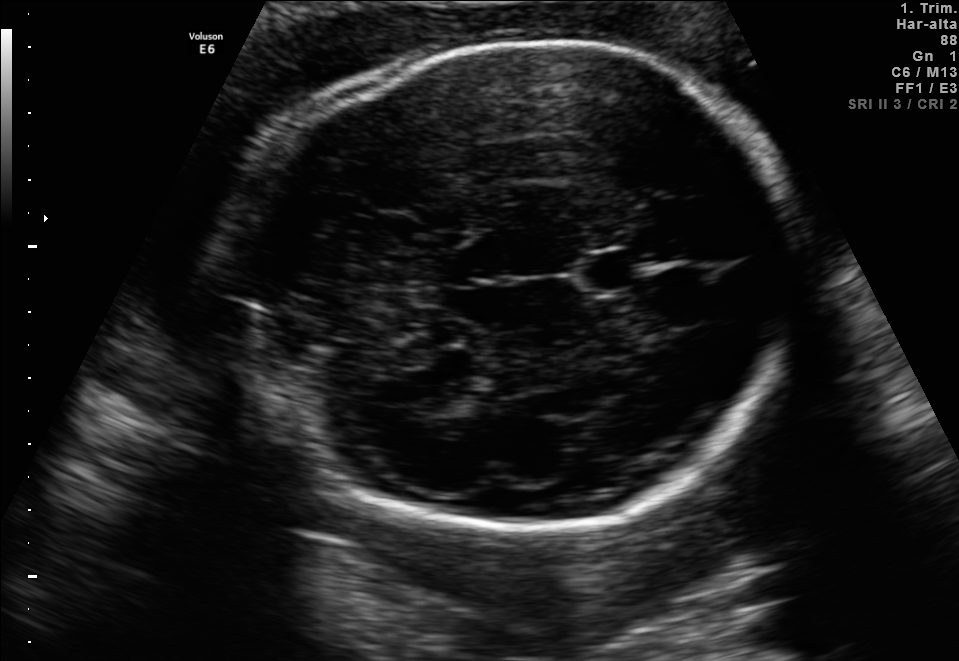
Fetal brain, trans-thalamic plane. Locate the fetal head.

Head: [228,40,799,527]